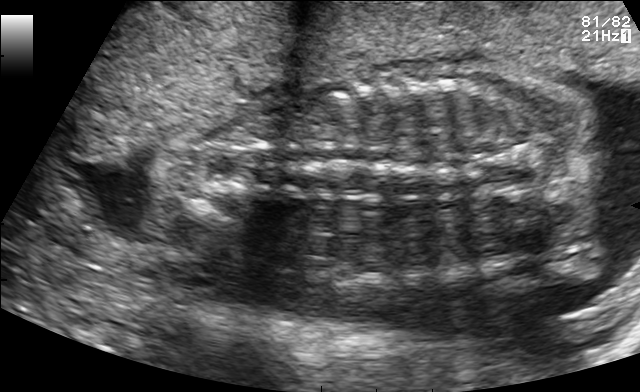
This is a 2D ultrasound frame. Does it show fetal abdomen, fetal brain, fetal femur, fetal thorax, maternal cervix, or other? If it's fetal brain and one of the three standard brain planes (trans-thalamic, trans-cerebellum, trans-ventricular), name which.

Other